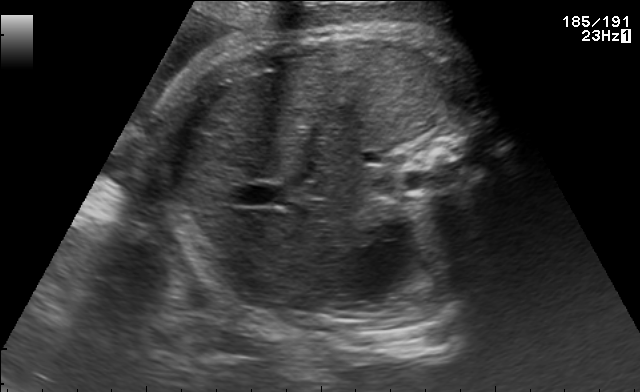
This is a 2D ultrasound frame. Does it show fetal abdomen, fetal brain, fetal femur, fetal thorax, maternal cervix, or other? If it's fetal brain and one of the three standard brain planes (trans-thalamic, trans-cerebellum, trans-ventricular), name which.

Fetal abdomen